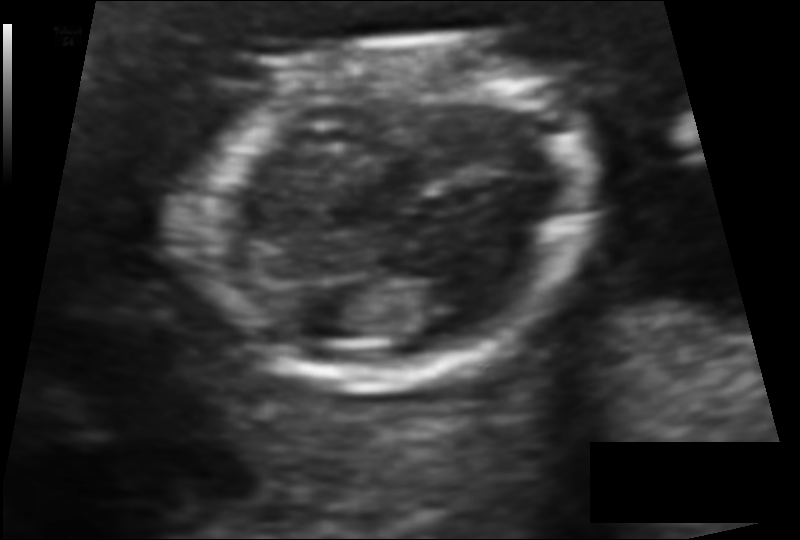
Estimate the fetal head circumference from this 2D ultrasound. Image width: 72.9 mm.

Head circumference: 108.2 mm.